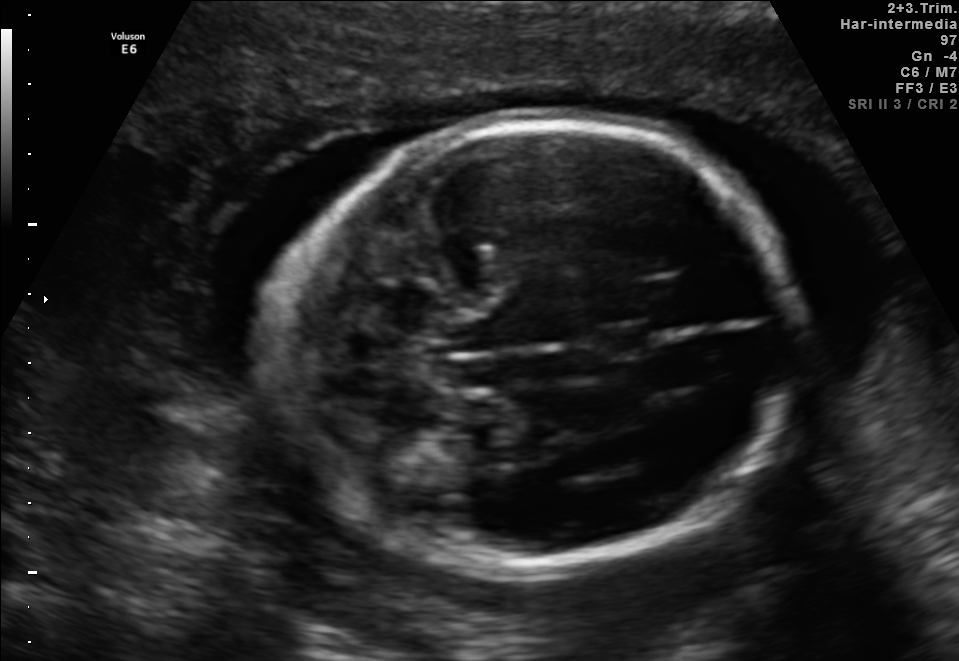
Fetal brain, trans-cerebellum plane. Locate the fetal head.

Head: [275,114,790,575]